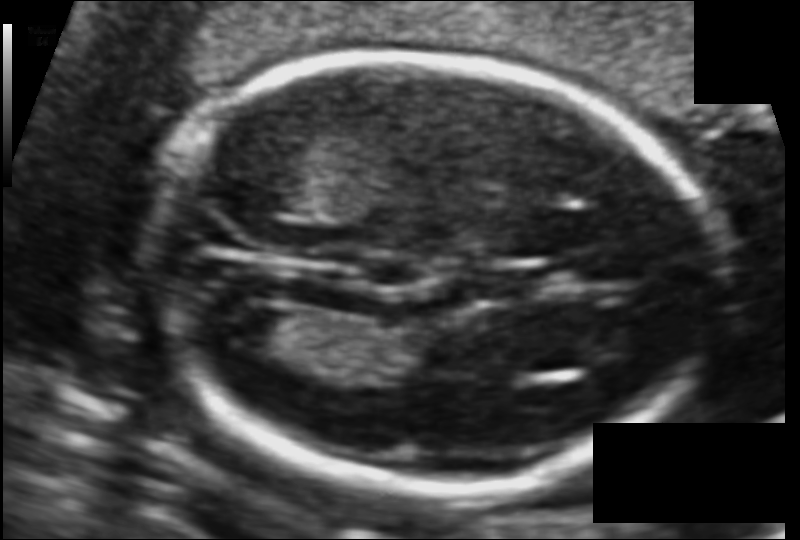
In this fetal head ultrasound, give the bounding box of the fetal head. Image width: 75.8 mm.

[150,52,715,488]